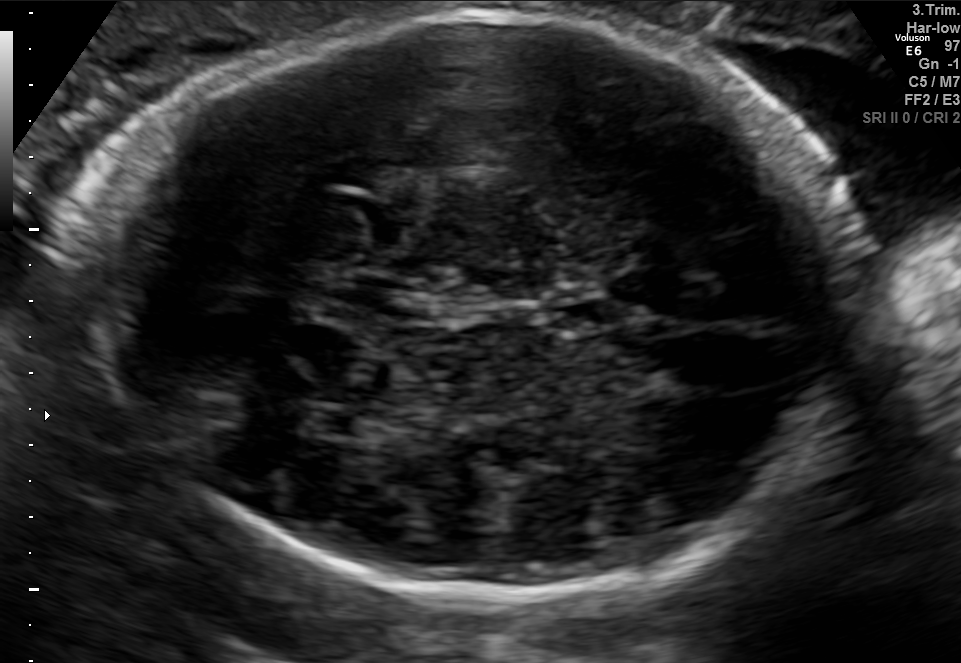
Fetal brain, trans-thalamic plane. Locate the fetal head.

Head: [76,14,853,593]